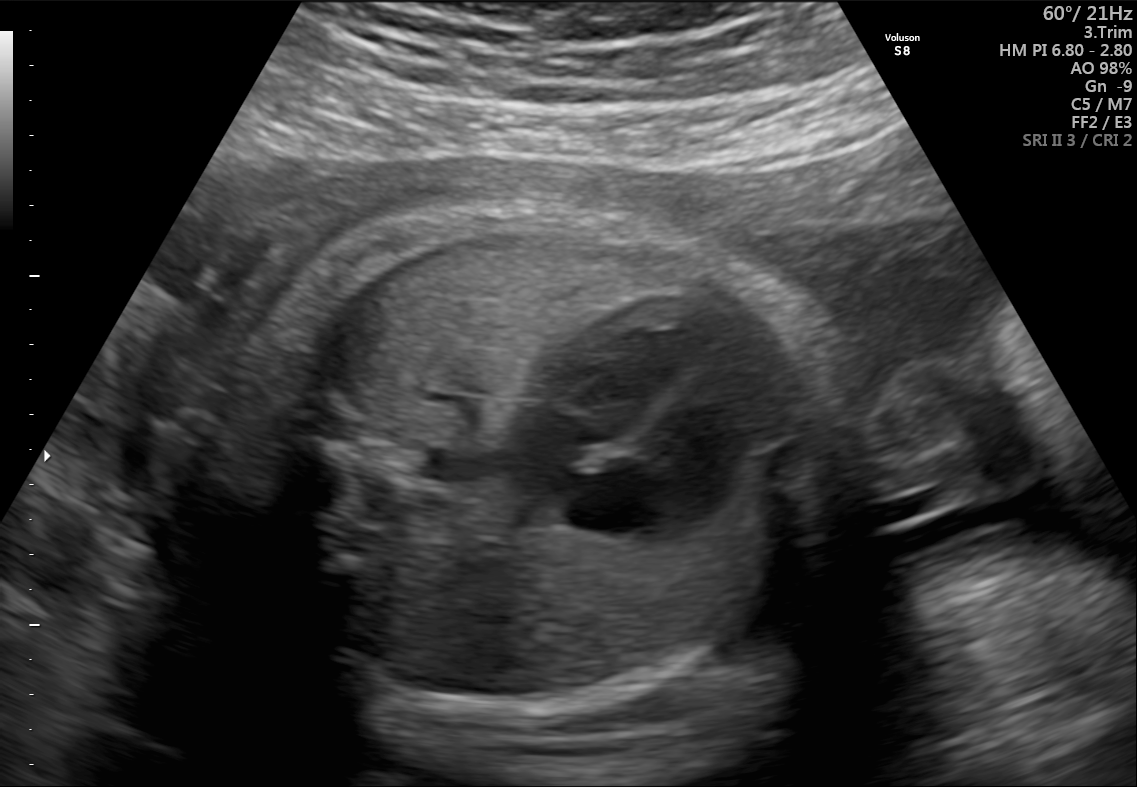
This is a 2D ultrasound frame. Does it show fetal abdomen, fetal brain, fetal femur, fetal thorax, maternal cervix, or other? If it's fetal brain and one of the three standard brain planes (trans-thalamic, trans-cerebellum, trans-ventricular), name which.

Fetal thorax